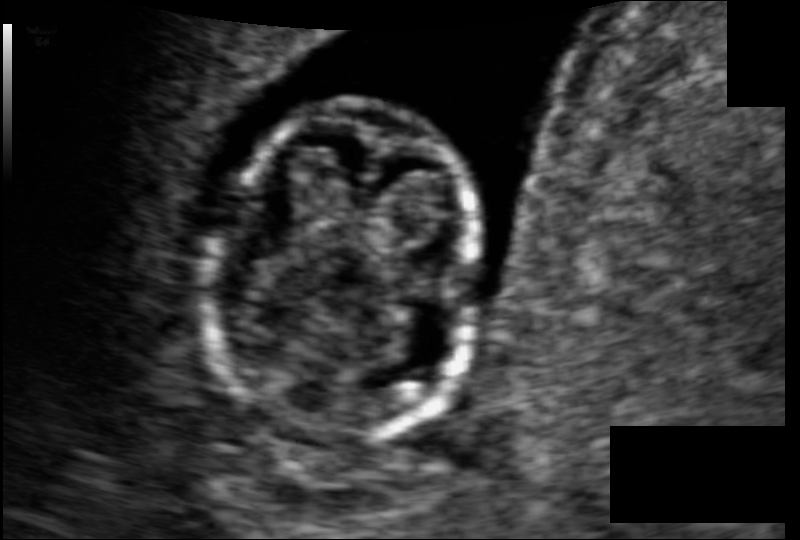
Fetal head ultrasound. Image width: 59.1 mm. Where is the fetal head?

Head bounding box: [212,103,478,440]